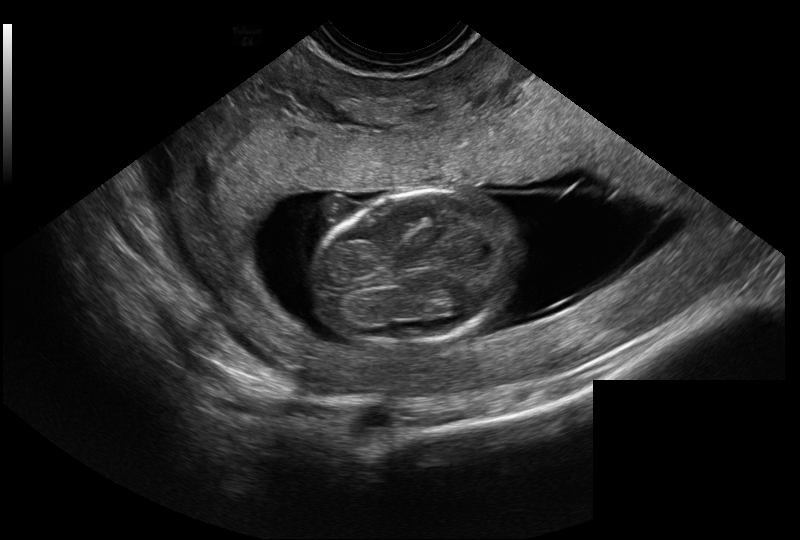
In this fetal head ultrasound, give bounding boxes for the head outline, cavum septum pellucidum (CSP), and lateral ventricle (LV), where visible. Image width: 102.5 mm.

Head: [317,190,521,346]